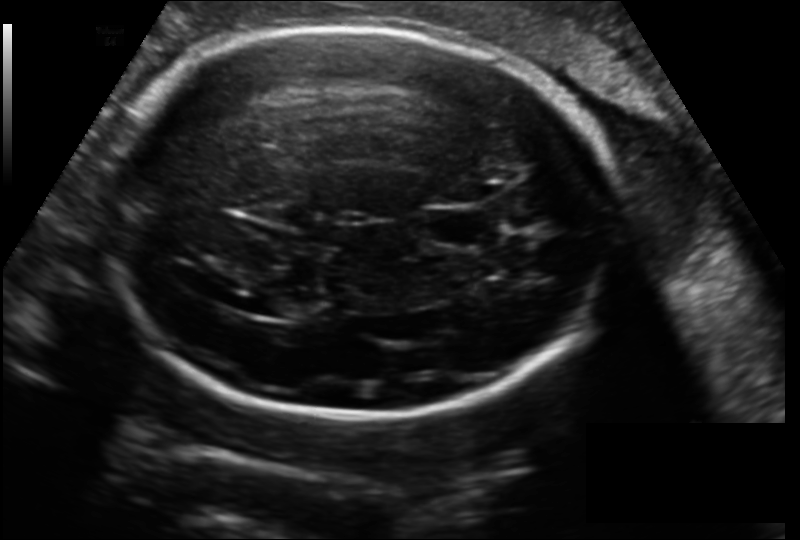
Fetal head ultrasound. Image width: 142.1 mm. Locate the lateral ventricle.

Lateral ventricle: [254,293,303,320]